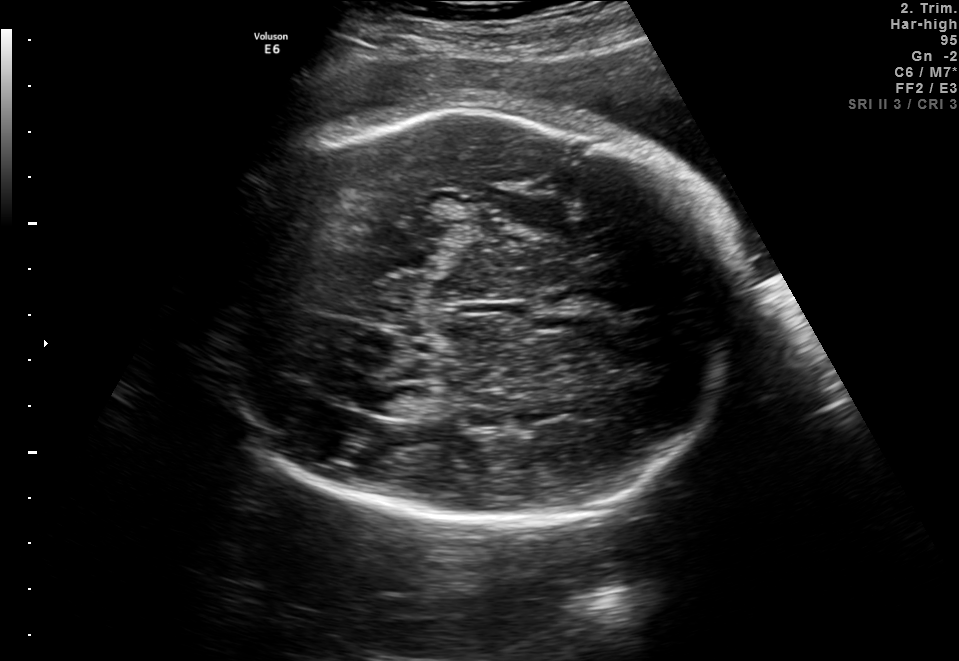
Fetal brain, trans-thalamic plane. Locate the lateral ventricle.

Lateral ventricle: [348,379,414,420]